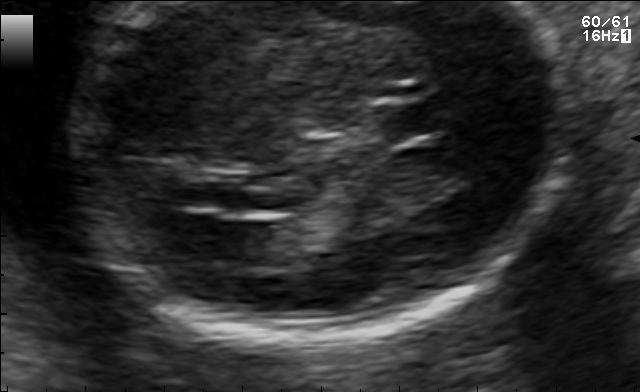
In this fetal brain, trans-ventricular plane, give the bounding box of the lateral ventricle.

[188,222,273,265]